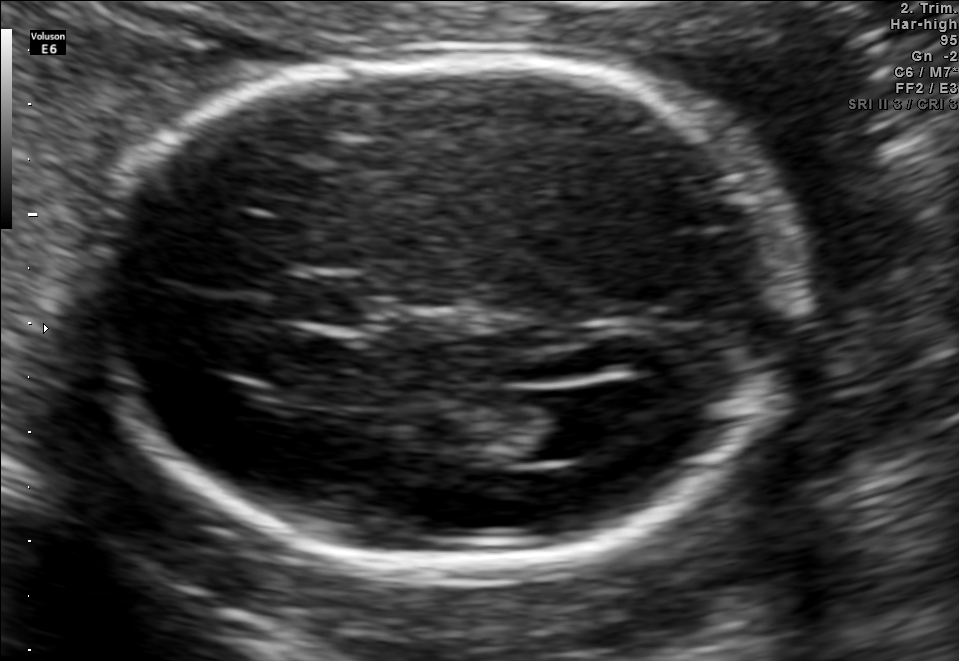
Fetal brain, trans-ventricular plane. Locate the fetal head.

Head: [78,45,819,578]